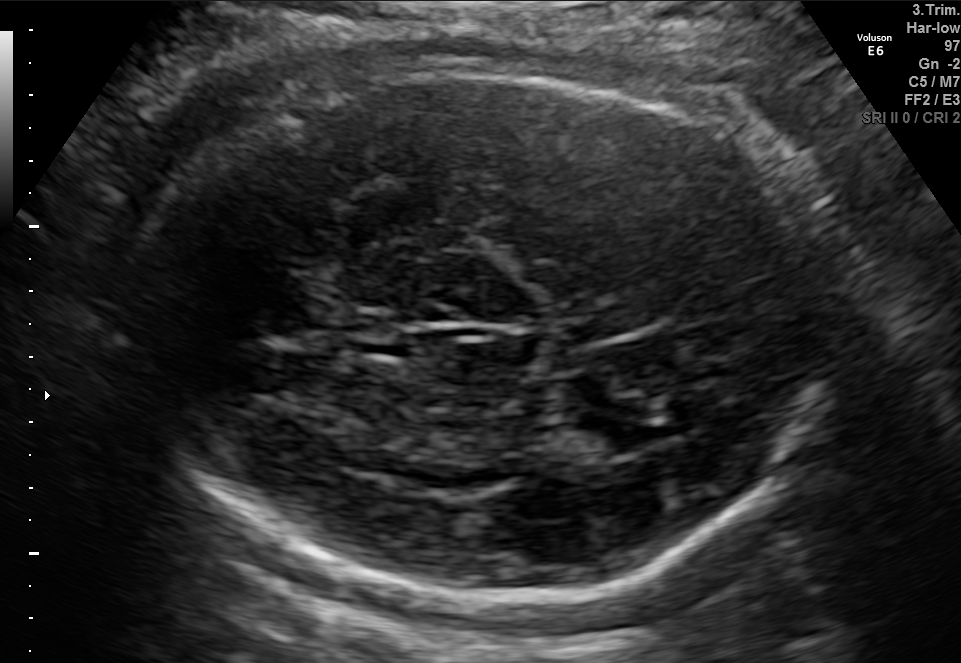
Fetal brain, trans-thalamic plane. Where is the lateral ventricle?

Lateral ventricle bounding box: [560,401,662,473]